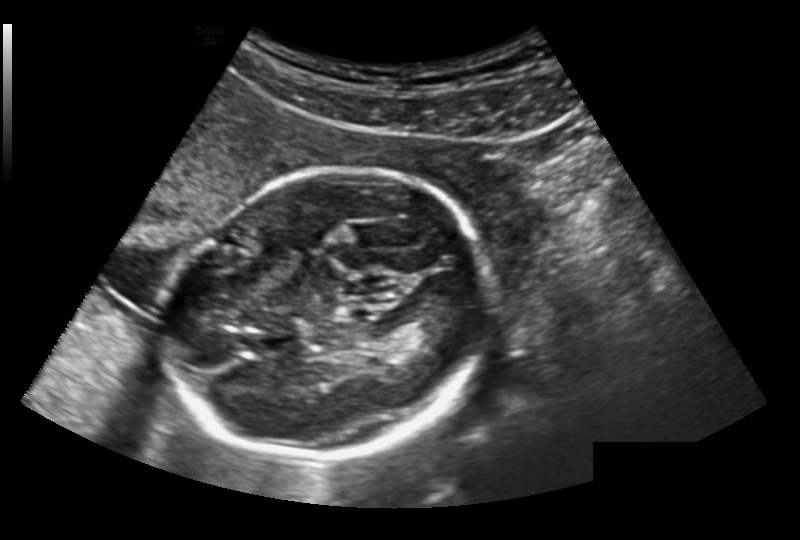
Fetal head ultrasound. Image width: 152.5 mm. Locate the fetal head and, if visible, the cavum septum pellucidum (CSP) and lateral ventricle (LV). Give bounding boxes as [x1,y1,x2,y2].

Head: [174,167,485,462]